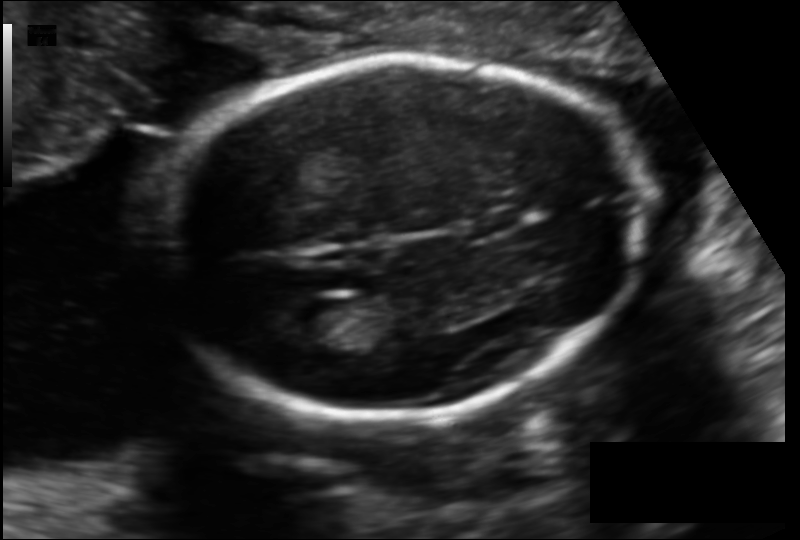
In this fetal head ultrasound, give bounding boxes for the head outline, cavum septum pellucidum (CSP), and lateral ventricle (LV), where visible. Image width: 102.8 mm.

Head: [161,56,642,417]
CSP: [460,201,527,244]
Lateral ventricle: [279,299,344,342]